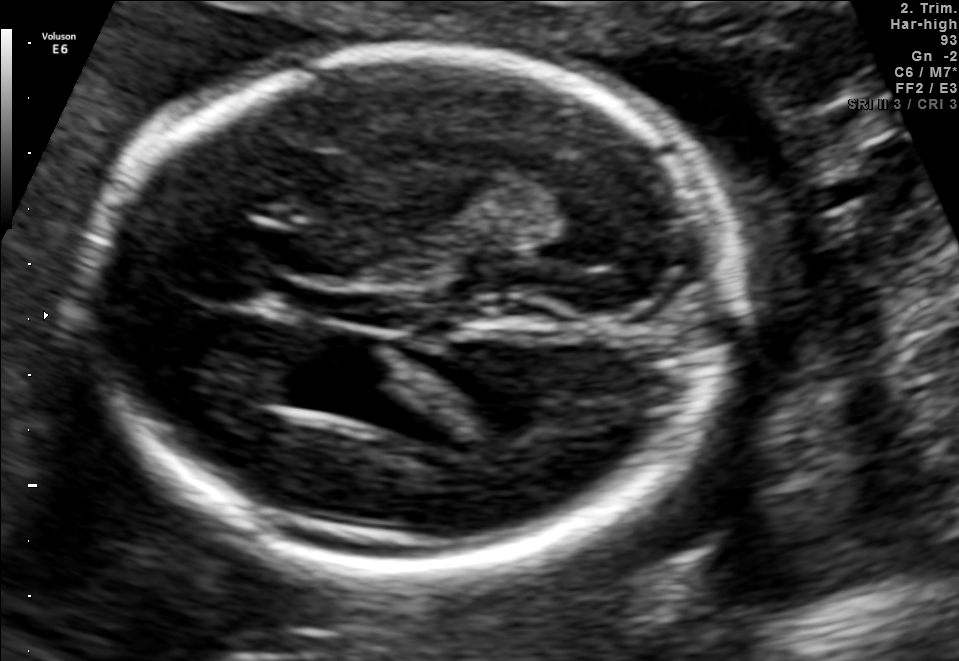
In this fetal brain, trans-thalamic plane, give bounding boxes for the head outline, cavum septum pellucidum (CSP), and lateral ventricle (LV), where visible.

Head: [88,49,721,568]